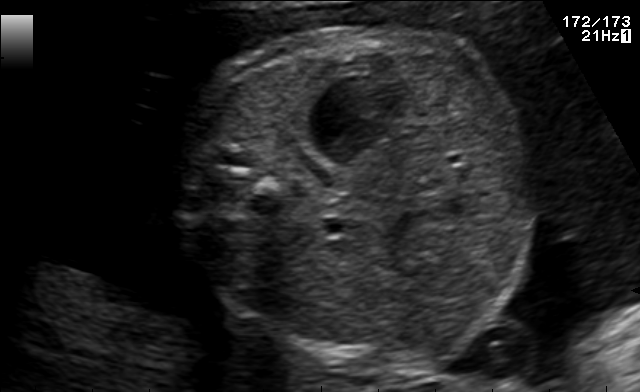
Which standard ultrasound plane is shown: fetal abdomen, fetal brain, fetal femur, fetal thorax, maternal cervix, or other? If it's fetal brain and one of the three standard brain planes (trans-thalamic, trans-cerebellum, trans-ventricular), name which.

Fetal abdomen